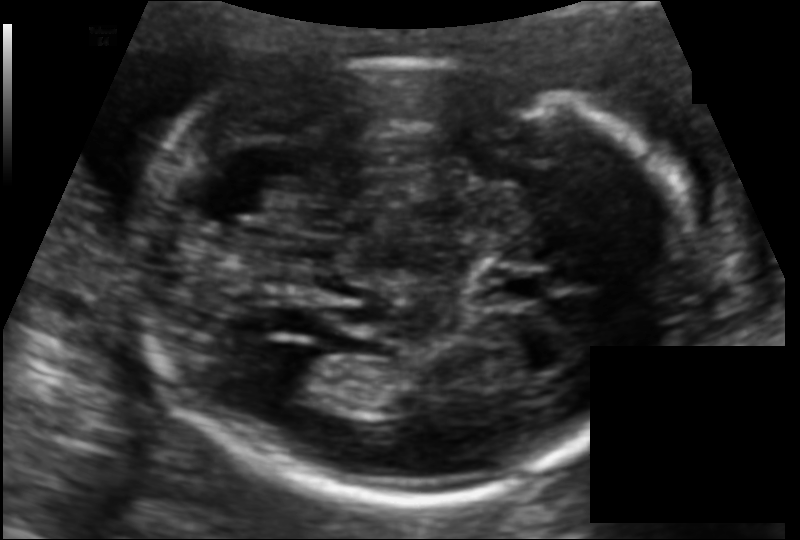
In this fetal head ultrasound, give the bounding box of the cavum septum pellucidum. Image width: 91.9 mm.

[478,260,556,311]